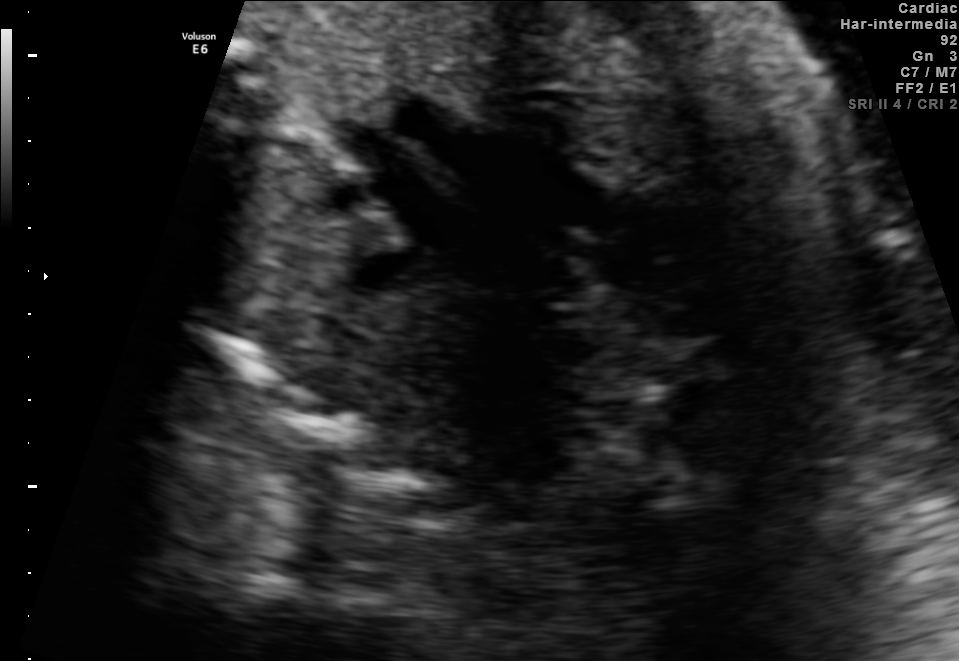
Which standard ultrasound plane is shown: fetal abdomen, fetal brain, fetal femur, fetal thorax, maternal cervix, or other? If it's fetal brain and one of the three standard brain planes (trans-thalamic, trans-cerebellum, trans-ventricular), name which.

Other